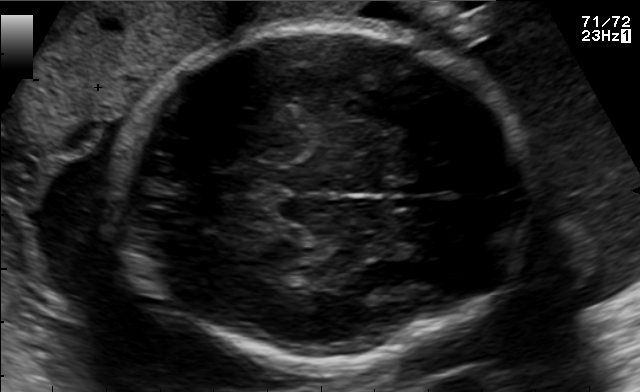
In this fetal brain, trans-thalamic plane, give bounding boxes for the head outline, cavum septum pellucidum (CSP), and lateral ventricle (LV), where visible.

Head: [112,27,528,364]